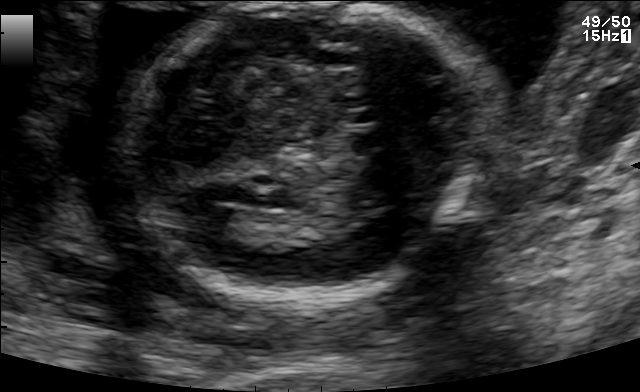
Classify this ultrasound image as one of these — fetal abdomen, fetal brain, fetal femur, fetal thorax, maternal cervix, or other. If it's fetal brain and one of the three standard brain planes (trans-thalamic, trans-cerebellum, trans-ventricular), name which.

Fetal brain (trans-thalamic plane)